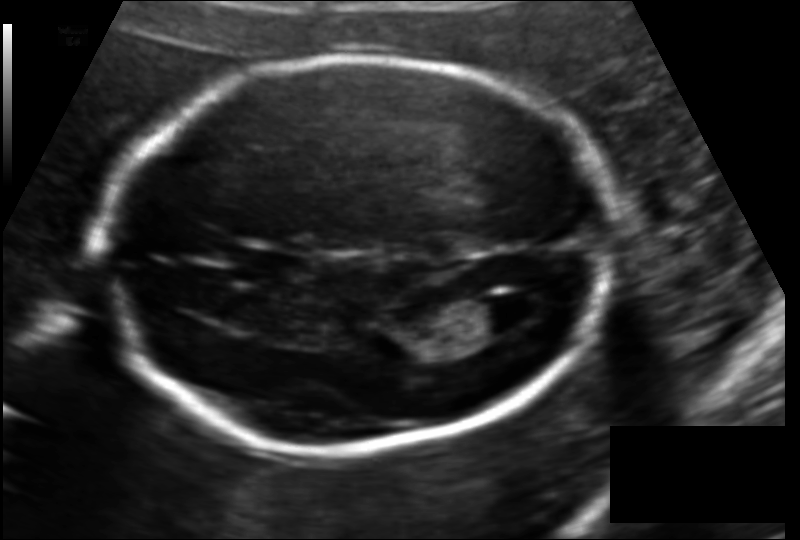
Fetal head ultrasound. Image width: 101.5 mm. Where is the cavum septum pellucidum?

CSP bounding box: [228,245,308,284]